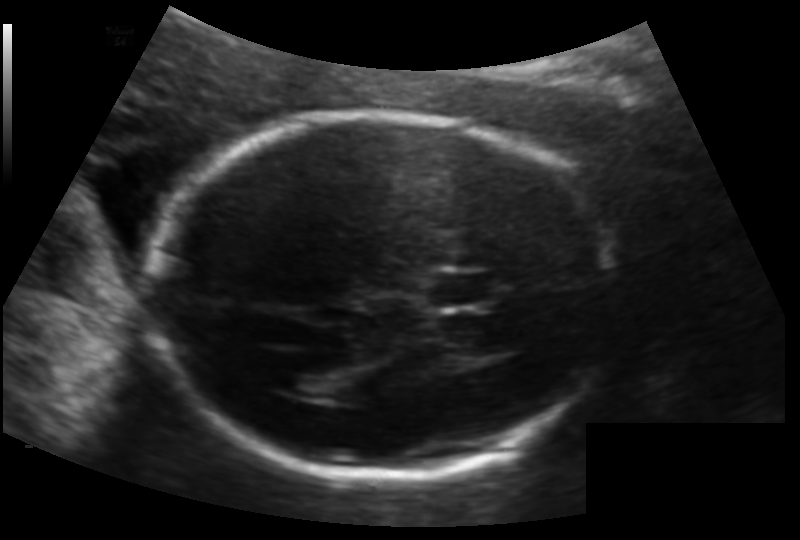
In this fetal head ultrasound, give the bounding box of the fetal head. Image width: 106.4 mm.

[157,113,618,481]